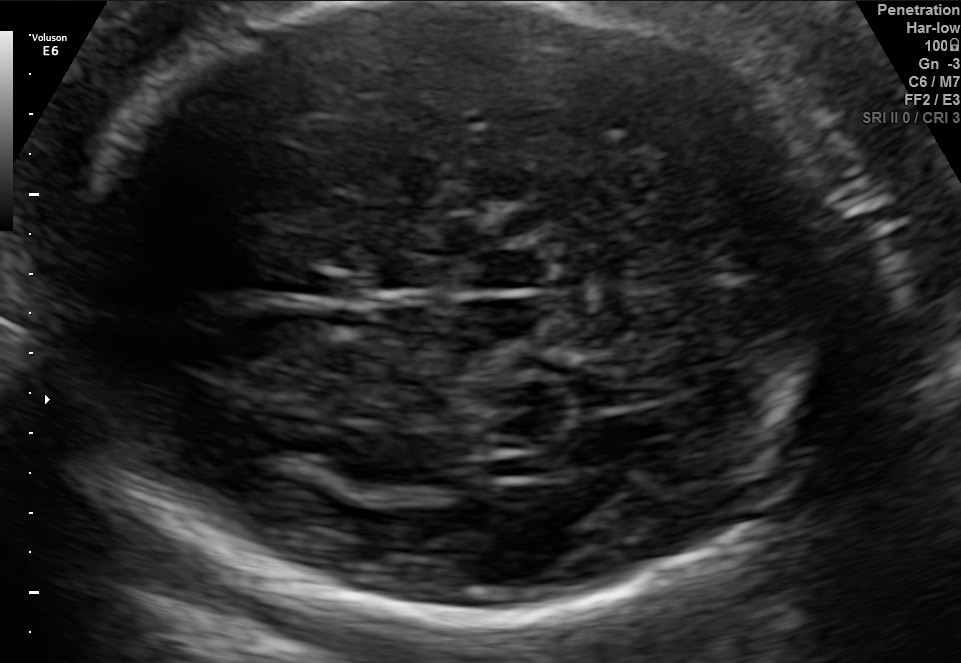
In this fetal brain, trans-thalamic plane, give the bounding box of the fetal head.

[44,6,869,621]